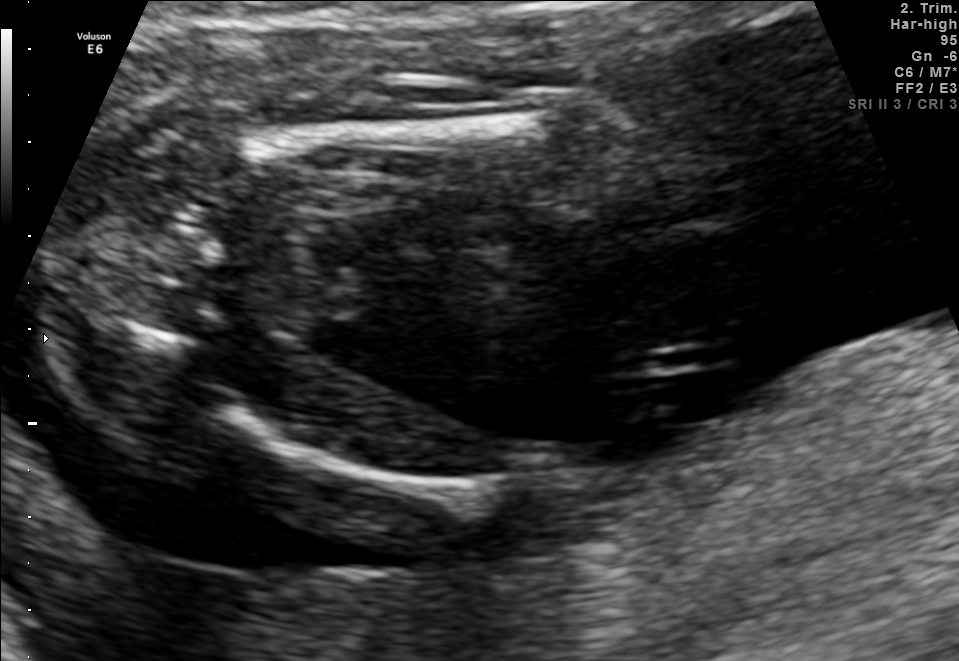
Which standard ultrasound plane is shown: fetal abdomen, fetal brain, fetal femur, fetal thorax, maternal cervix, or other? If it's fetal brain and one of the three standard brain planes (trans-thalamic, trans-cerebellum, trans-ventricular), name which.

Fetal femur